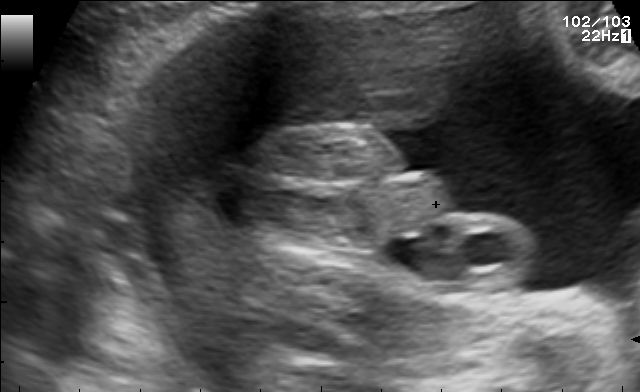
Classify this ultrasound image as one of these — fetal abdomen, fetal brain, fetal femur, fetal thorax, maternal cervix, or other. If it's fetal brain and one of the three standard brain planes (trans-thalamic, trans-cerebellum, trans-ventricular), name which.

Other